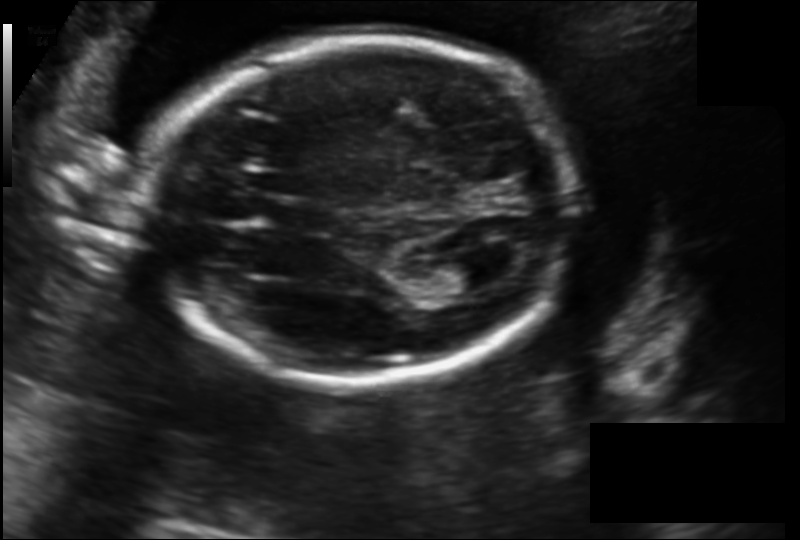
From this fetal ultrasound, estimate the head circumference (image width 121.4 mm).

Head circumference: 189.9 mm.